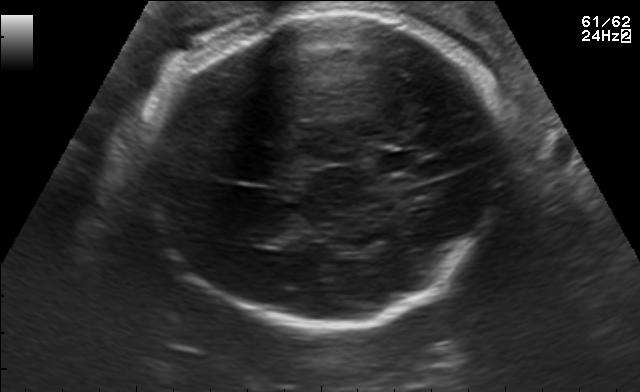
In this fetal brain, trans-thalamic plane, give the bounding box of the cavum septum pellucidum.

[375,148,421,174]